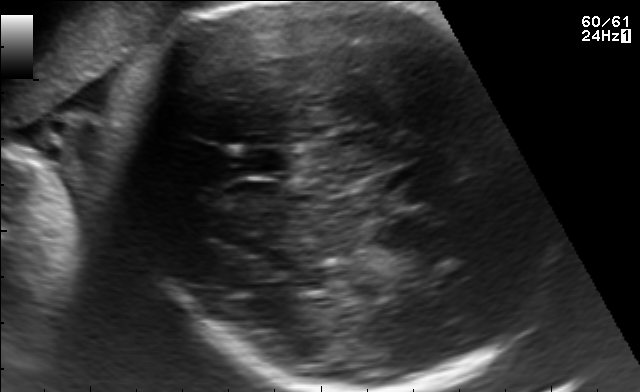
This is a 2D ultrasound frame. Does it show fetal abdomen, fetal brain, fetal femur, fetal thorax, maternal cervix, or other? If it's fetal brain and one of the three standard brain planes (trans-thalamic, trans-cerebellum, trans-ventricular), name which.

Fetal brain (trans-thalamic plane)